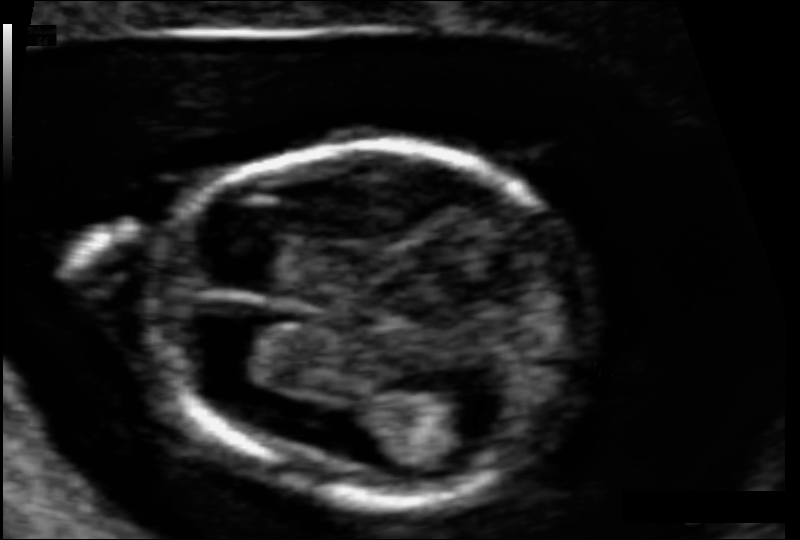
Measure the fetal head circumference shown in this ultrasound image. Image width: 50.1 mm.

Head circumference: 81.6 mm.